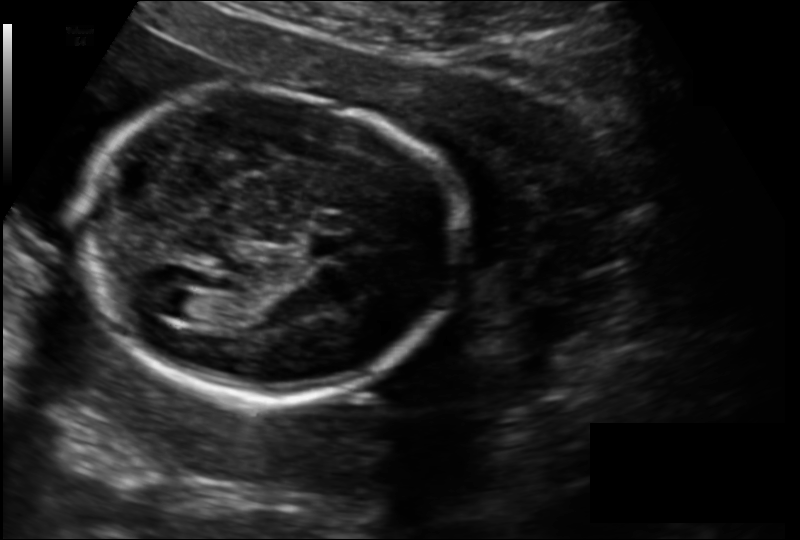
In this fetal head ultrasound, give the bounding box of the cavum septum pellucidum. Image width: 119.1 mm.

[306,233,345,260]